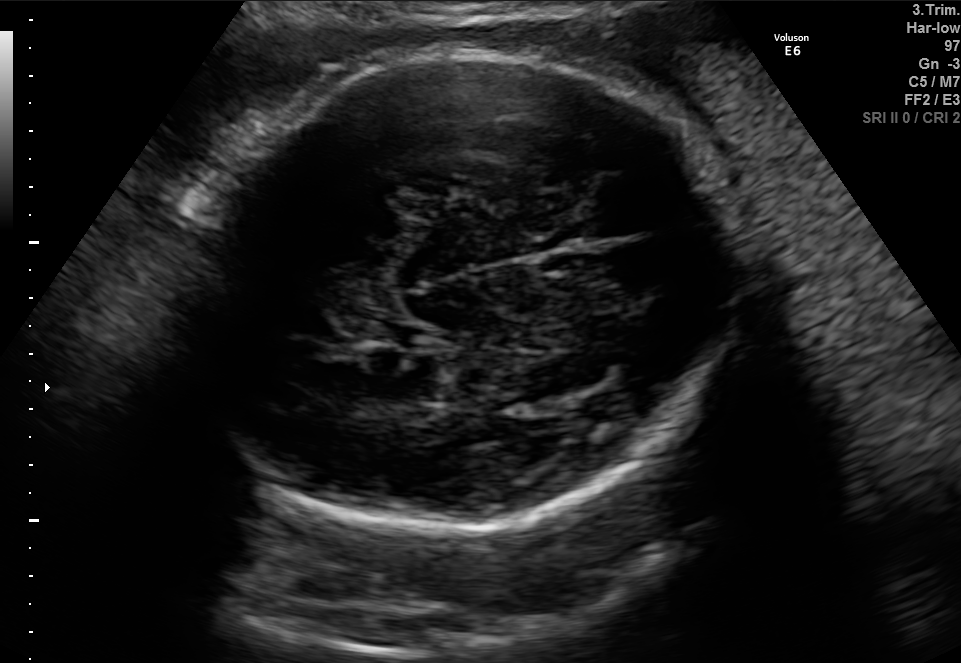
Fetal brain, trans-thalamic plane. Where is the fetal head?

Head bounding box: [187,55,738,534]